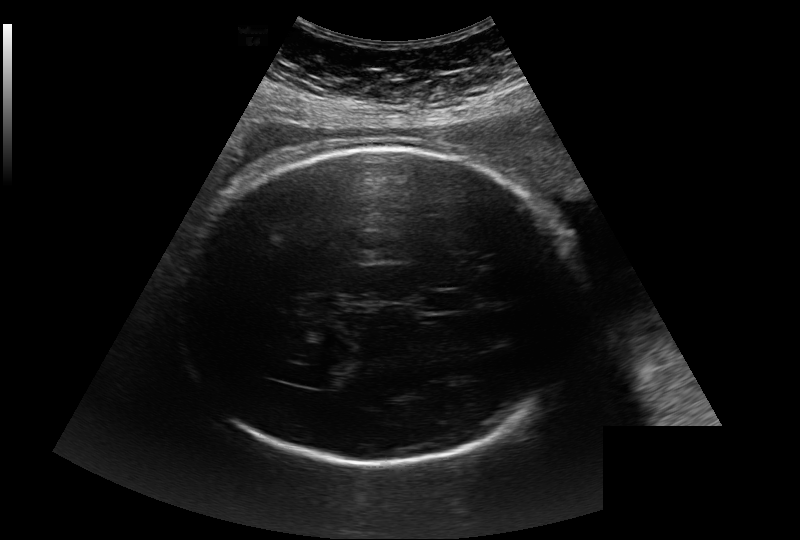
Measure the fetal head circumference shown in this ultrasound image. Image width: 227.4 mm.

Head circumference: 324.0 mm.